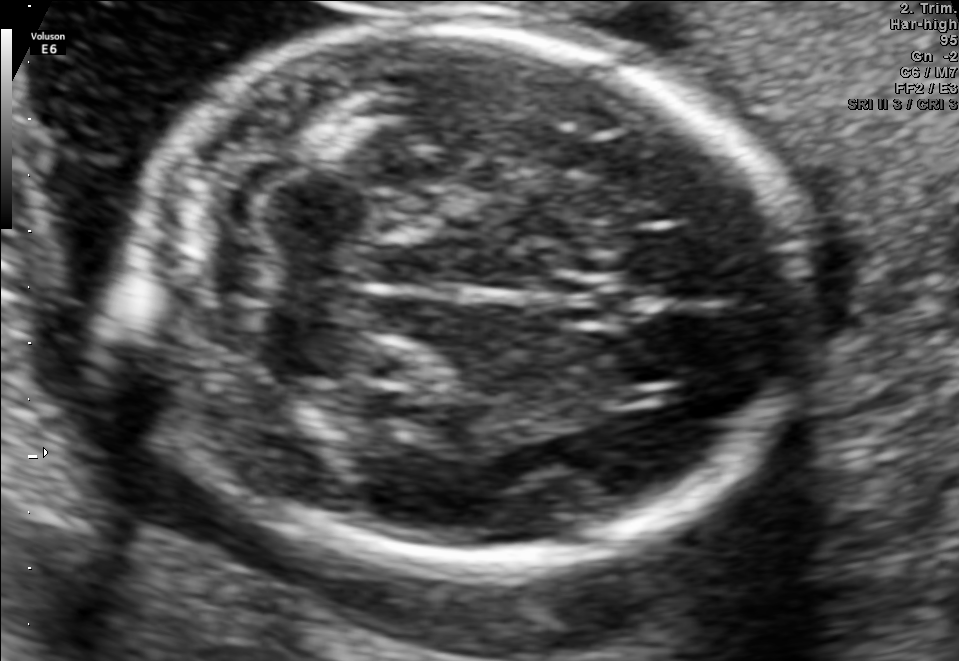
In this fetal brain, trans-cerebellum plane, give the bounding box of the fetal head.

[132,26,801,567]